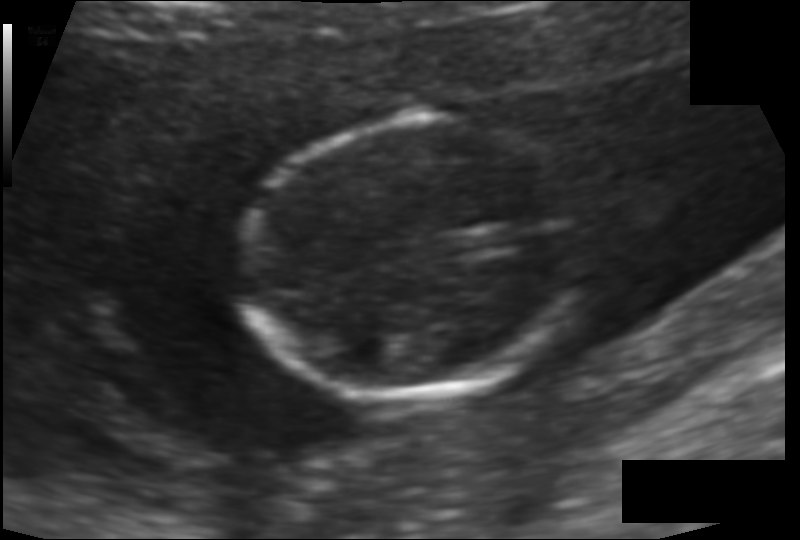
Fetal head ultrasound. Image width: 77.6 mm. Where is the fetal head?

Head bounding box: [246,118,586,396]